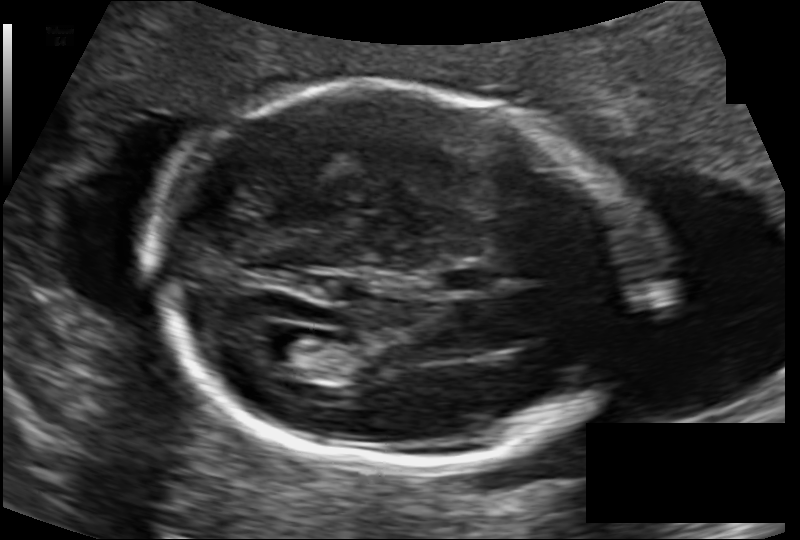
Fetal head ultrasound. Image width: 95.8 mm. Give [x1,y1,x2,y2] bounding boxes for each visible structure among: fetal head, CSP, LV.

Head: [147,89,647,467]
CSP: [442,267,494,292]
Lateral ventricle: [253,326,327,380]